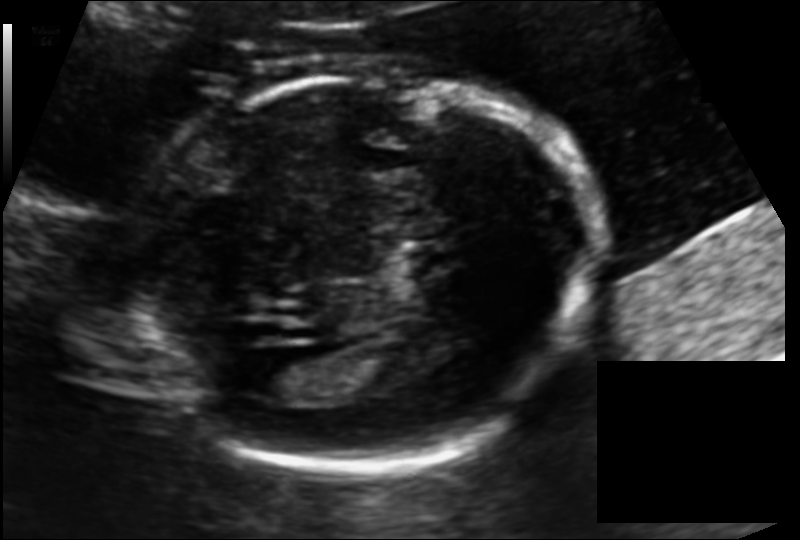
What is the fetal head circumference? Image width is 99.9 mm.

173.2 mm